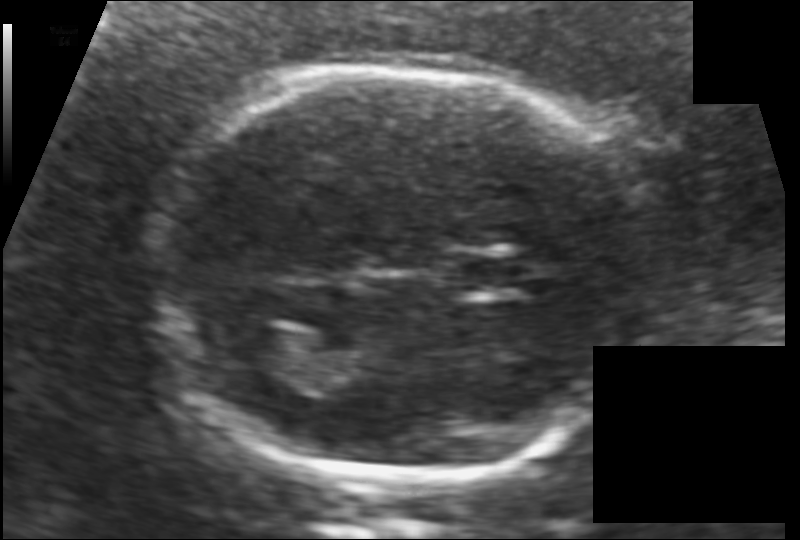
Fetal head ultrasound. Image width: 94.0 mm. Where is the lateral ventricle?

Lateral ventricle bounding box: [220,315,300,376]